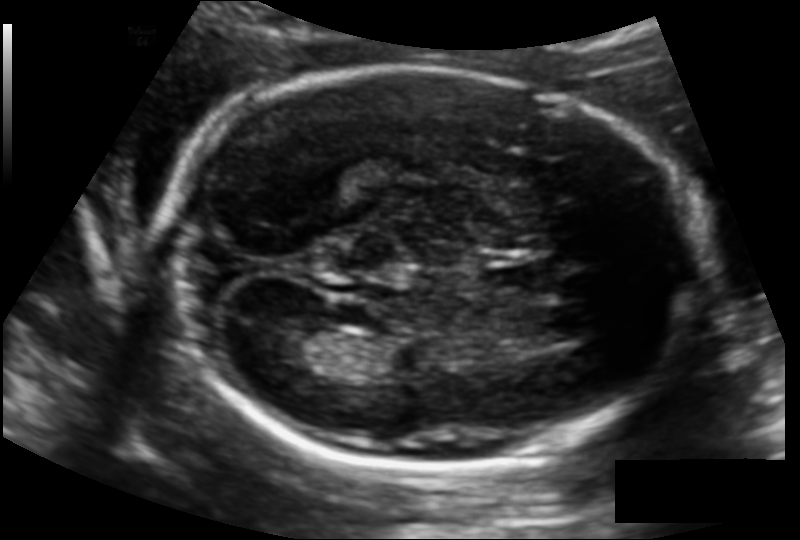
Fetal head ultrasound. Image width: 103.6 mm. Give [x1,y1,x2,y2] bounding boxes for each visible structure among: fetal head, CSP, LV.

Head: [162,69,693,465]
CSP: [482,255,557,299]
Lateral ventricle: [271,325,338,371]